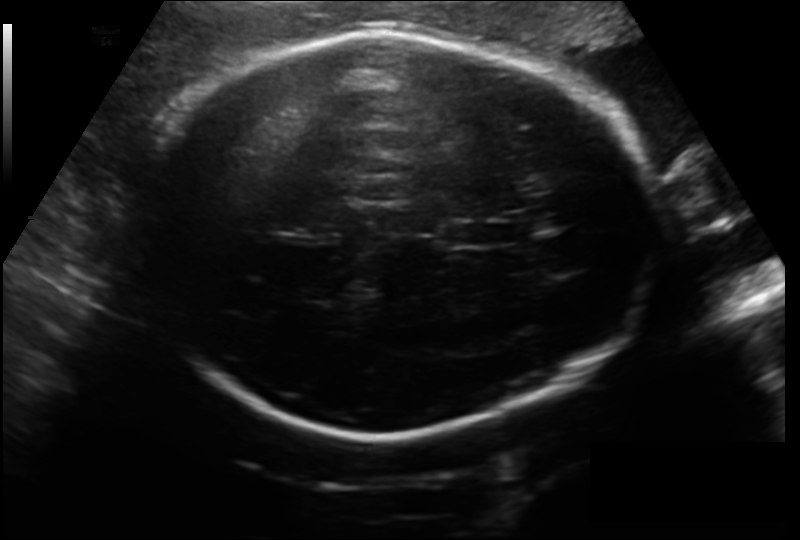
Estimate the fetal head circumference from this 2D ultrasound. Image width: 158.8 mm.

Head circumference: 290.8 mm.